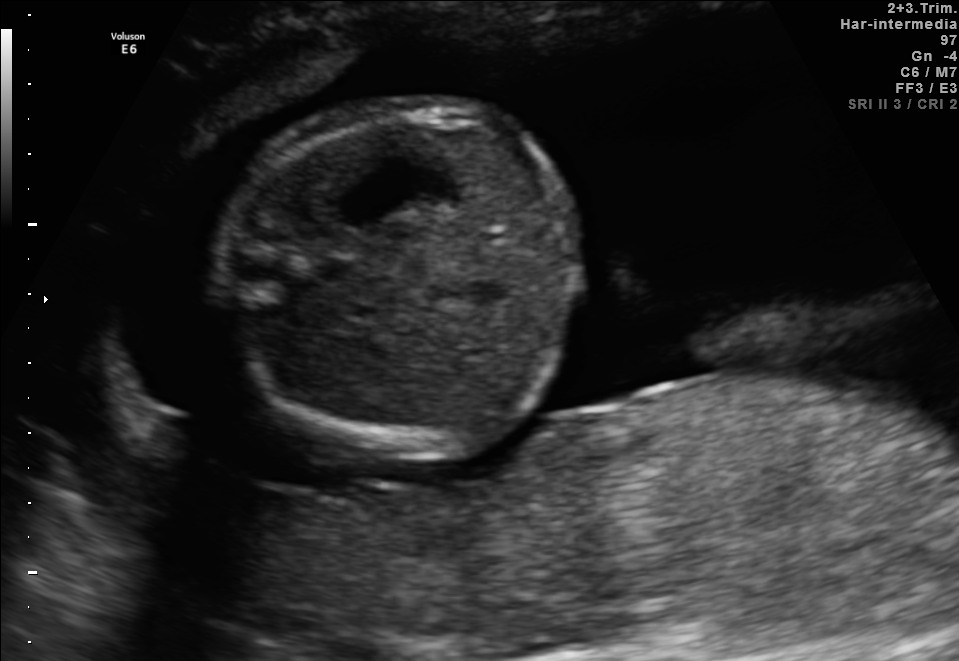
Which standard ultrasound plane is shown: fetal abdomen, fetal brain, fetal femur, fetal thorax, maternal cervix, or other? If it's fetal brain and one of the three standard brain planes (trans-thalamic, trans-cerebellum, trans-ventricular), name which.

Fetal abdomen